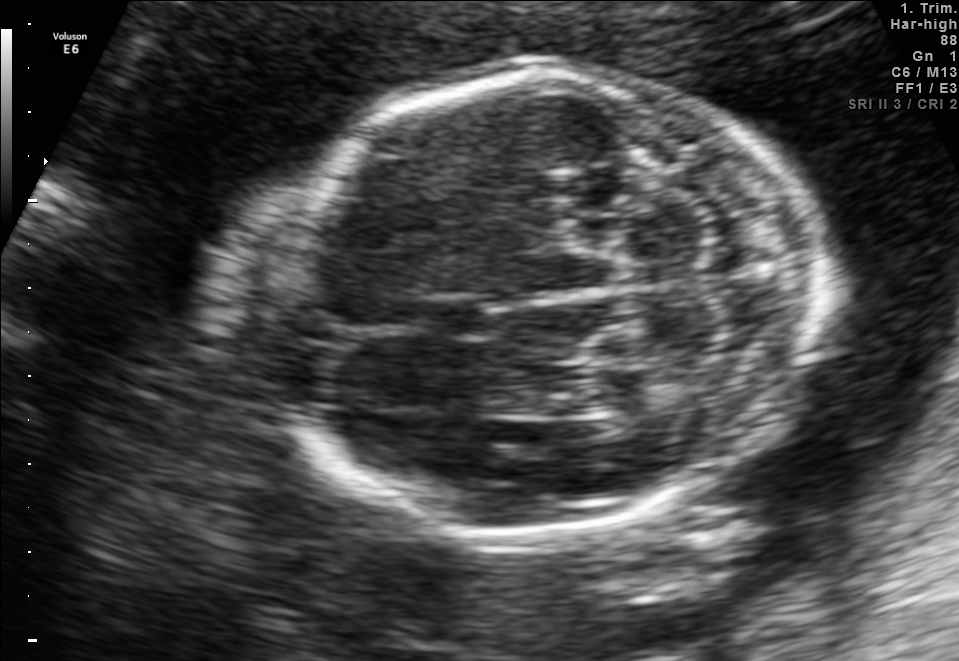
Fetal brain, trans-cerebellum plane. Give [x1,y1,x2,y2] bounding boxes for each visible structure among: fetal head, CSP, LV.

Head: [243,71,818,530]
CSP: [414,293,496,339]